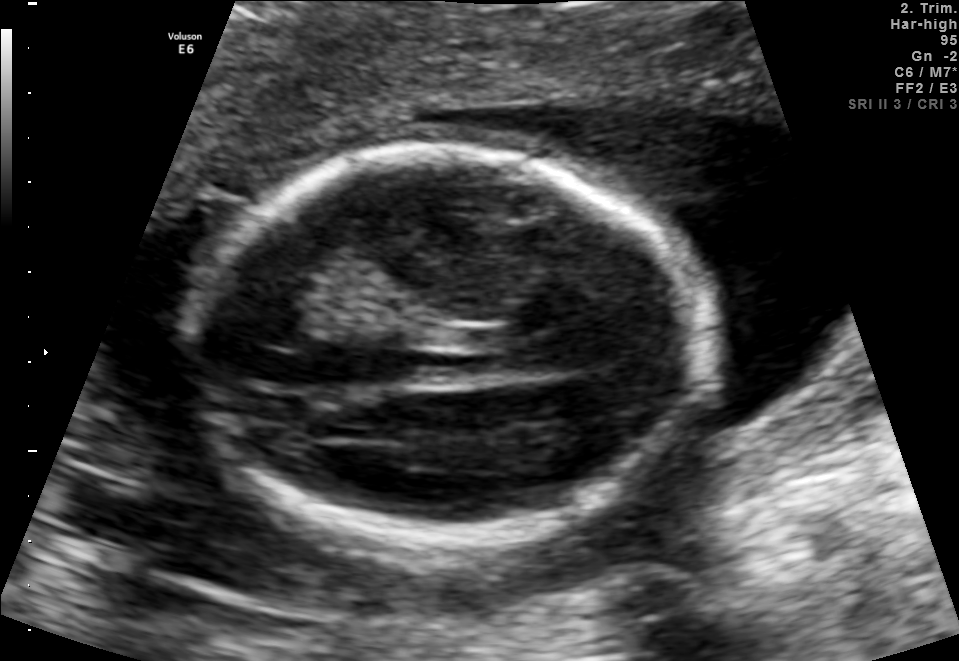
Fetal brain, trans-thalamic plane. Locate the fetal head and, if visible, the cavum septum pellucidum (CSP) and lateral ventricle (LV). Give bounding boxes as [x1,y1,x2,y2].

Head: [182,147,703,538]